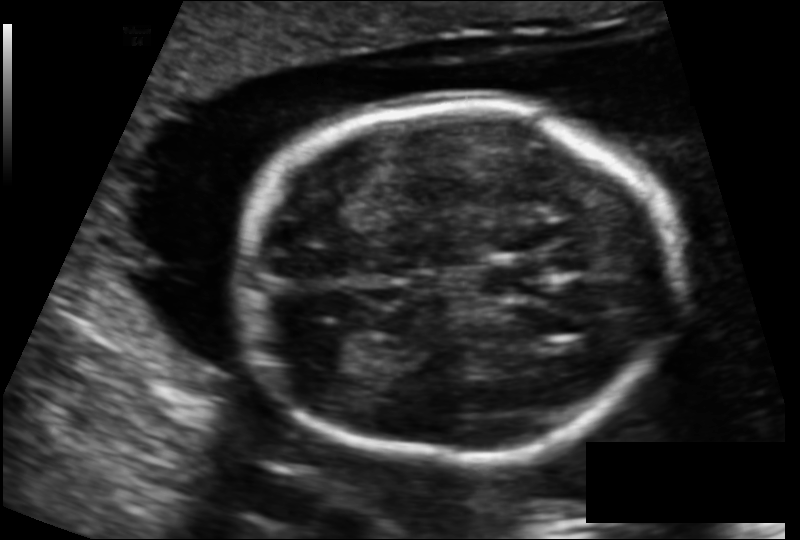
Fetal head ultrasound. Image width: 104.4 mm. Locate the fetal head.

Head: [239,105,677,462]